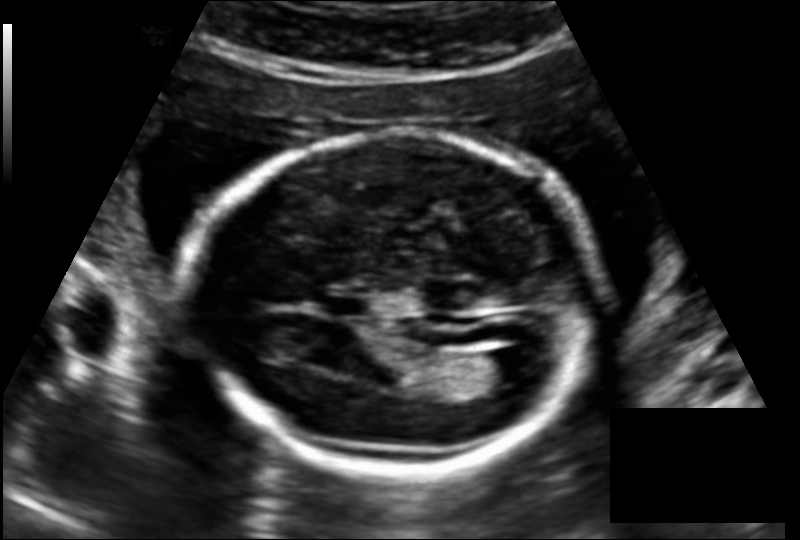
Fetal head ultrasound. Image width: 115.9 mm. Locate the lateral ventricle.

Lateral ventricle: [470,344,536,389]